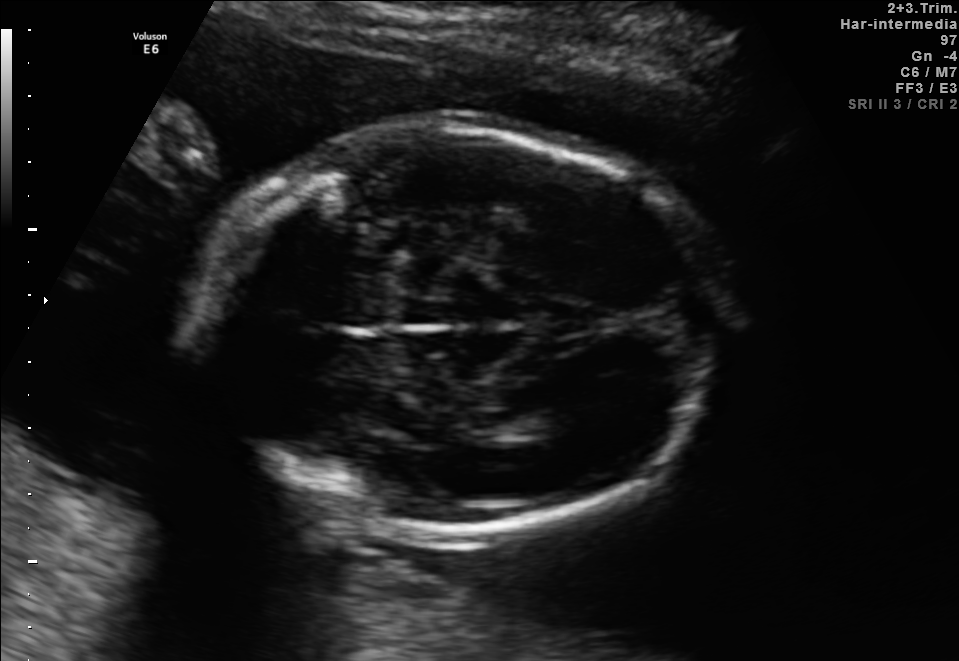
This is a 2D ultrasound frame. Does it show fetal abdomen, fetal brain, fetal femur, fetal thorax, maternal cervix, or other? If it's fetal brain and one of the three standard brain planes (trans-thalamic, trans-cerebellum, trans-ventricular), name which.

Fetal brain (trans-thalamic plane)